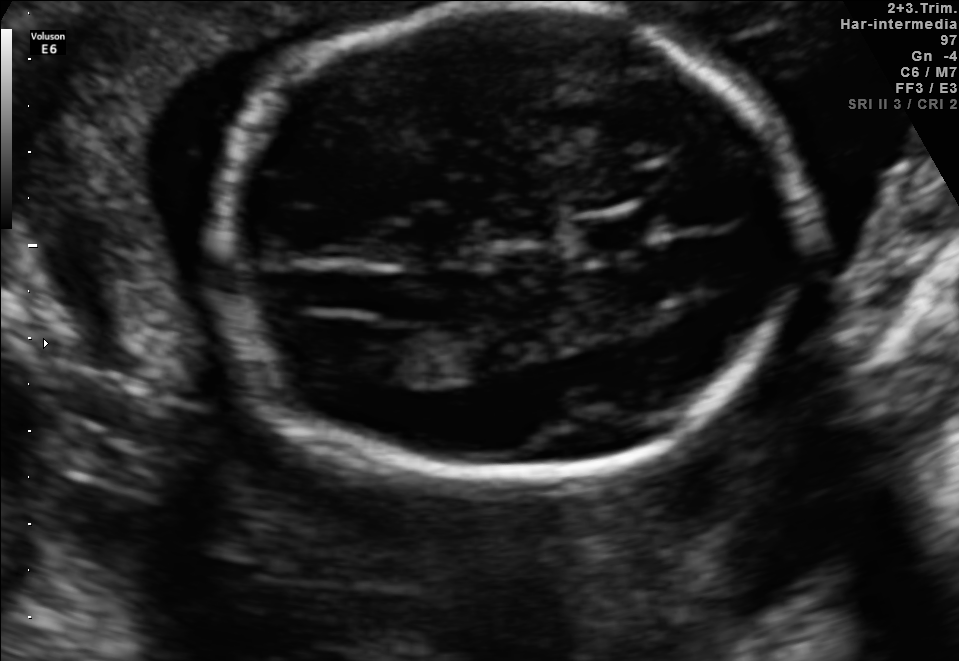
Fetal brain, trans-ventricular plane. Locate the cavum septum pellucidum.

CSP: [557,196,674,270]